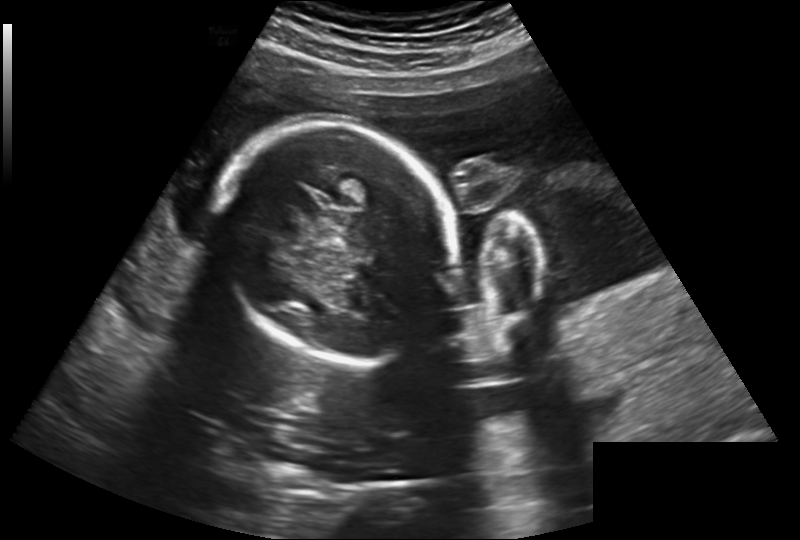
Estimate the fetal head circumference from this 2D ultrasound. Image width: 208.4 mm.

Head circumference: 206.9 mm.